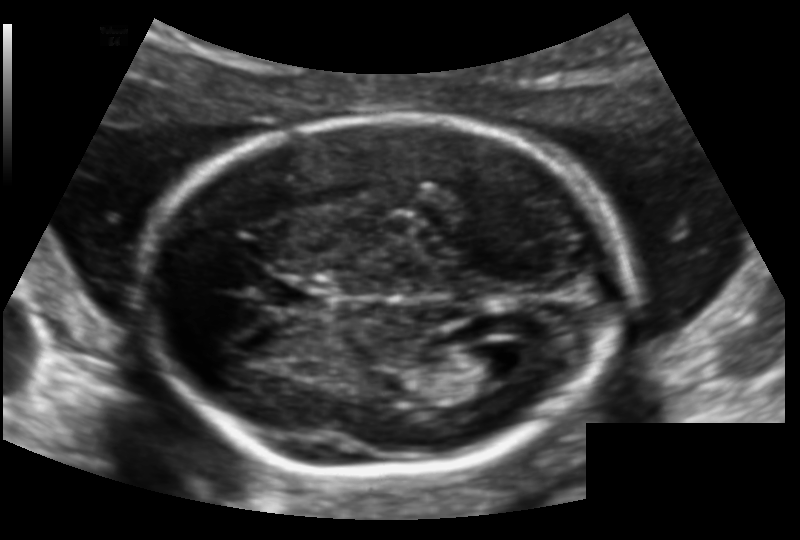
What is the fetal head circumference? Image width is 102.0 mm.

174.1 mm